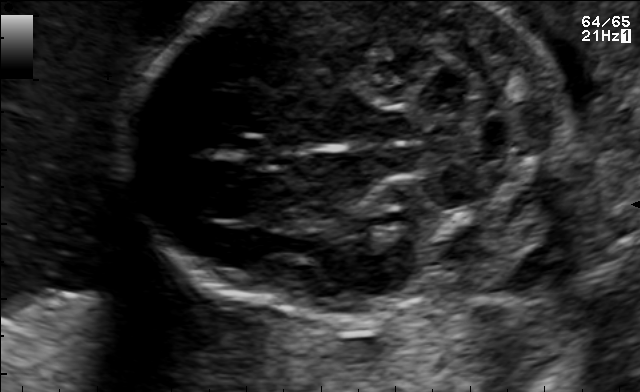
In this fetal brain, trans-cerebellum plane, give bounding boxes for the head outline, cavum septum pellucidum (CSP), and lateral ventricle (LV), where visible.

Head: [126,1,561,315]